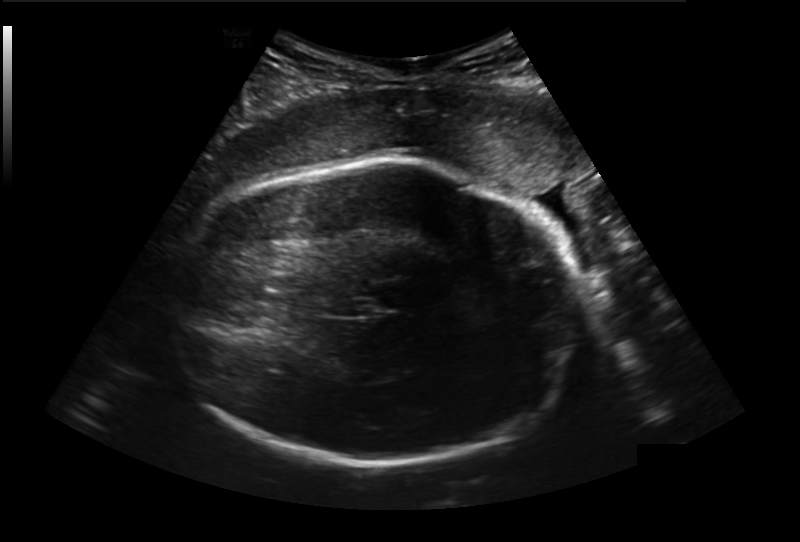
Estimate the fetal head circumference from this 2D ultrasound.

Head circumference: 273.4 mm (image width 188.7 mm).